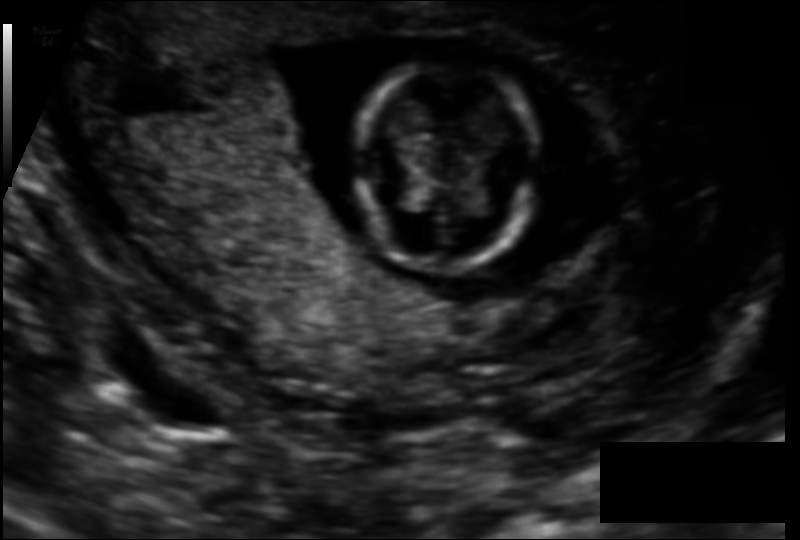
In this fetal head ultrasound, give the bounding box of the fetal head. Image width: 88.1 mm.

[355,61,538,271]